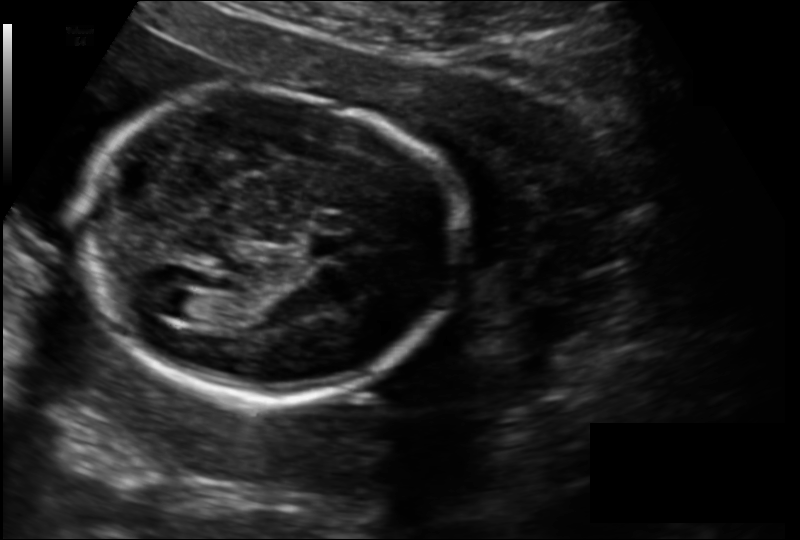
Fetal head ultrasound. Image width: 119.1 mm. Locate the fetal head and, if visible, the cavum septum pellucidum (CSP) and lateral ventricle (LV). Give bounding boxes as [x1,y1,x2,y2].

Head: [73,90,456,399]
CSP: [306,233,345,260]
Lateral ventricle: [158,287,202,322]